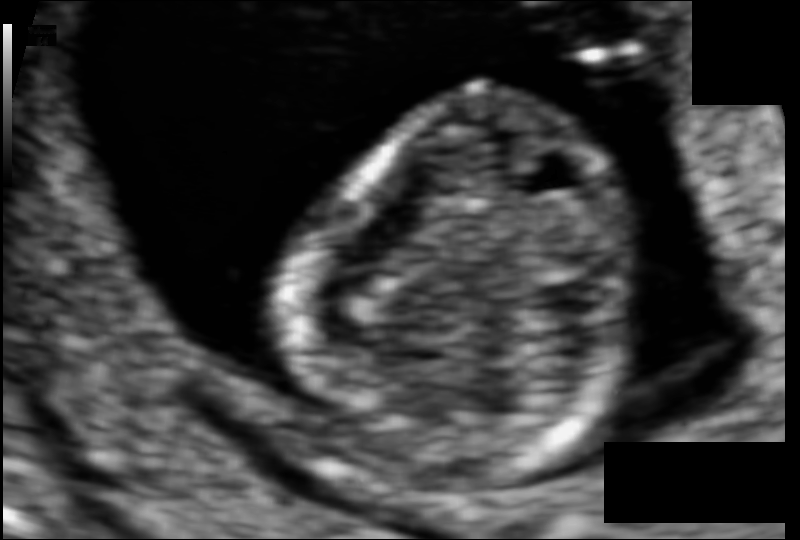
In this fetal head ultrasound, give bounding boxes for the head outline, cavum septum pellucidum (CSP), and lateral ventricle (LV), where visible. Image width: 48.3 mm.

Head: [301,97,646,482]